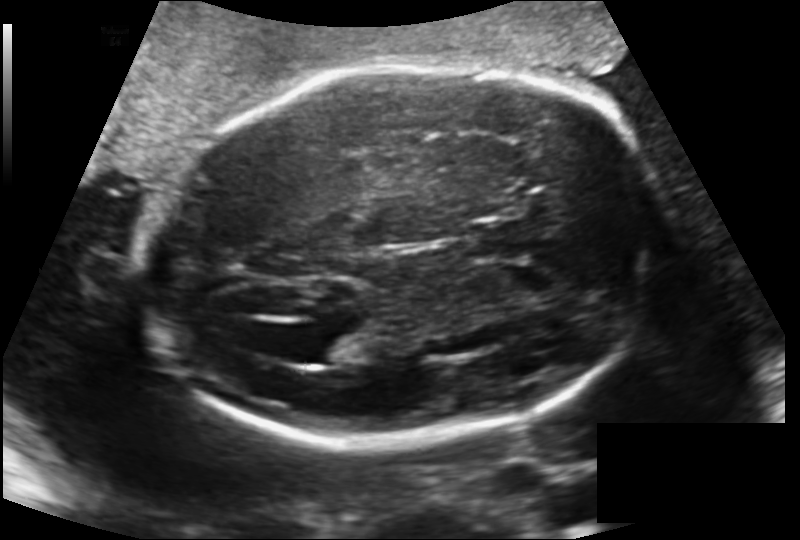
Fetal head ultrasound. Image width: 136.0 mm. Locate the lateral ventricle.

Lateral ventricle: [308,330,361,367]